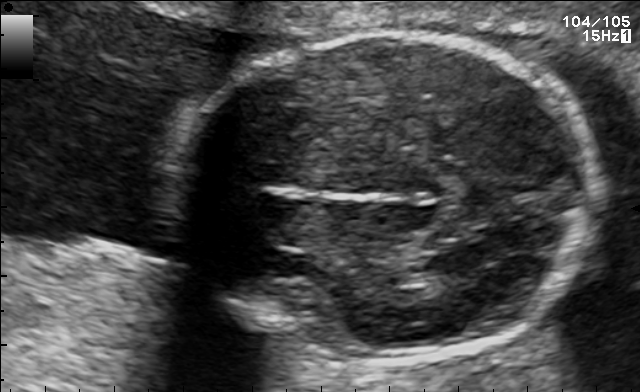
Fetal brain, trans-thalamic plane. Where is the fetal head?

Head bounding box: [166,34,600,364]